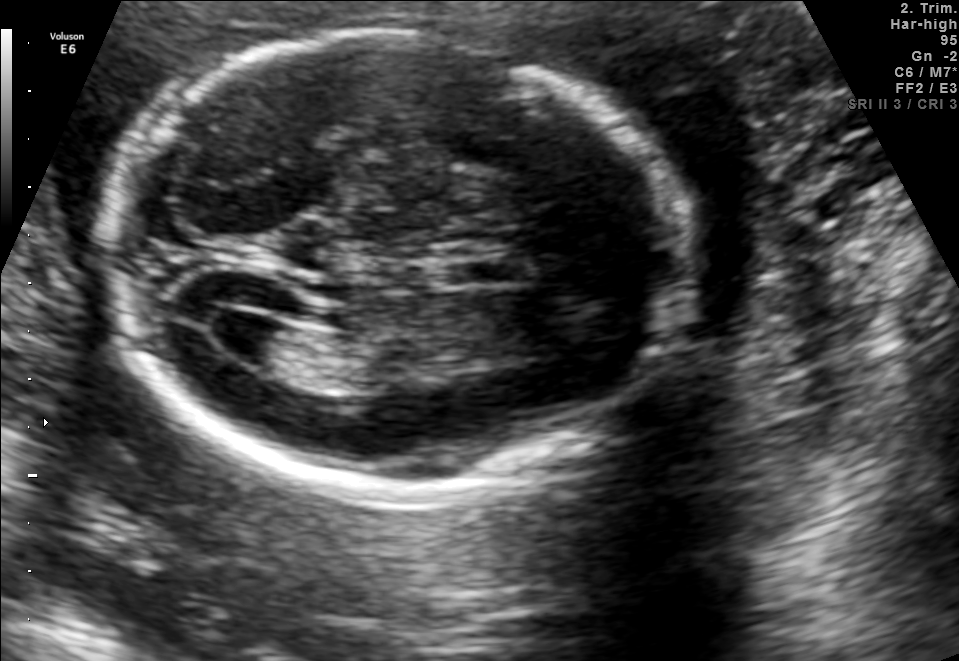
Fetal brain, trans-ventricular plane. Give [x1,y1,x2,y2] bounding boxes for each visible structure among: fetal head, CSP, LV.

Head: [92,28,701,503]
CSP: [439,256,537,284]
Lateral ventricle: [189,287,286,369]